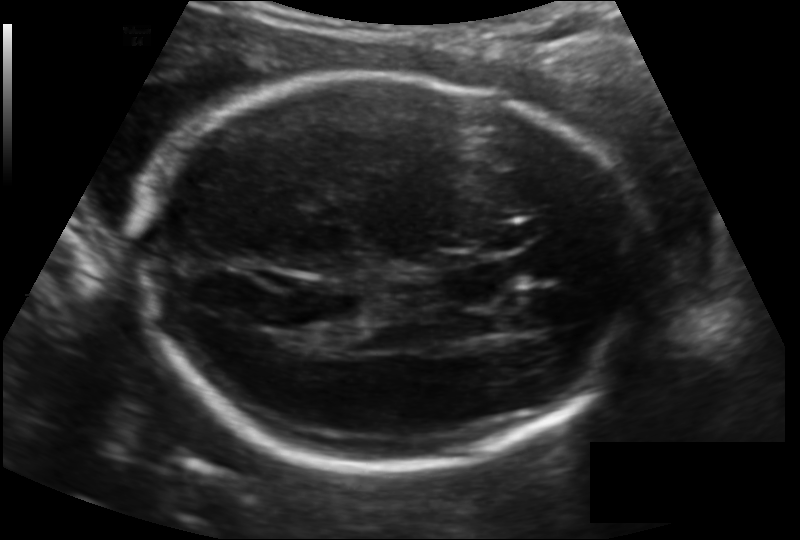
What is the fetal head circumference? Image width is 118.2 mm.

215.5 mm